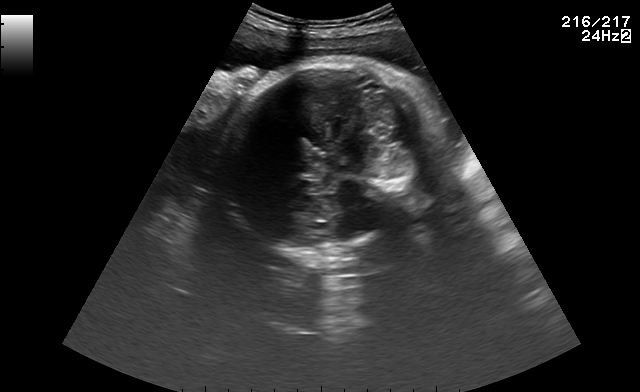
Fetal brain, trans-cerebellum plane. Give [x1,y1,x2,y2] bounding boxes for each visible structure among: fetal head, CSP, LV.

Head: [216,62,438,248]